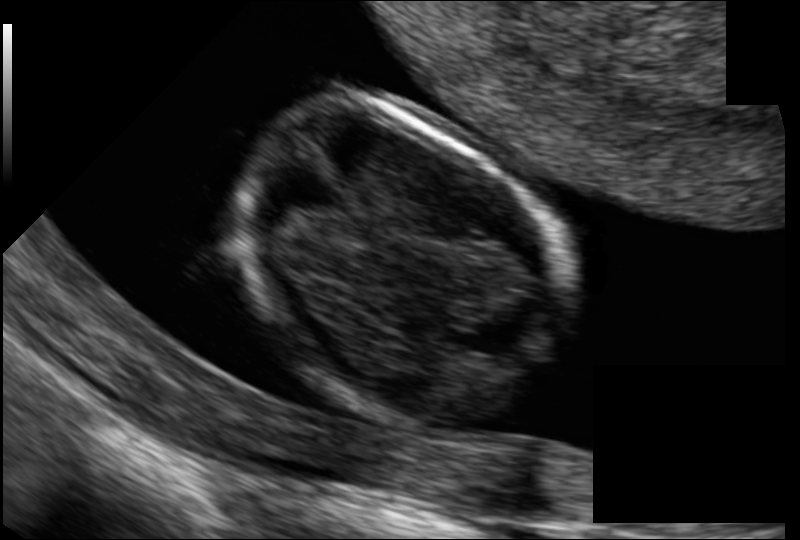
Fetal head ultrasound. Image width: 55.2 mm. Give [x1,y1,x2,y2] bounding boxes for each visible structure among: fetal head, CSP, LV.

Head: [228,109,561,417]